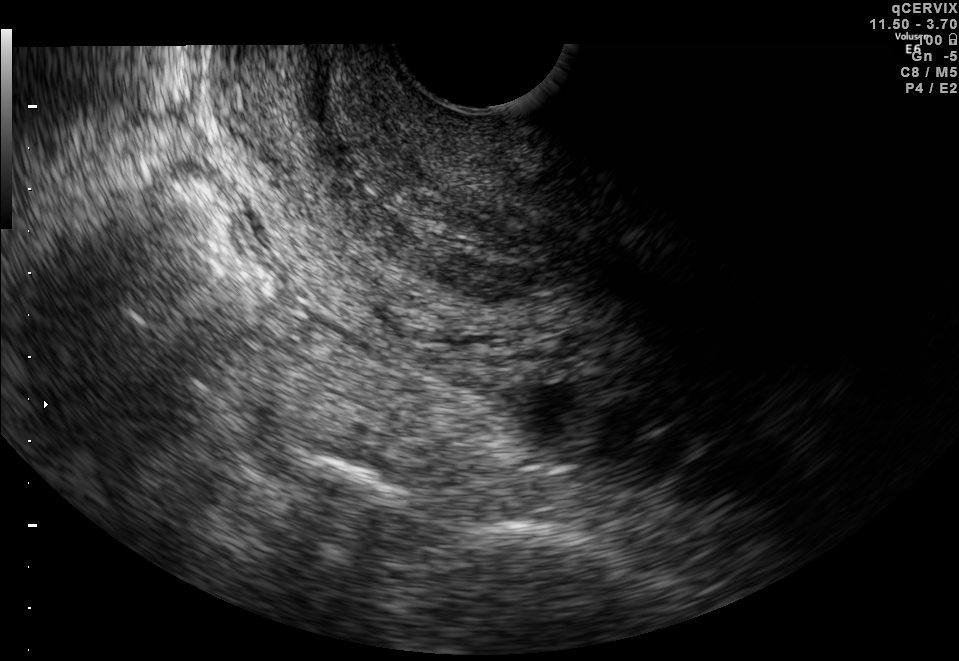
Which standard ultrasound plane is shown: fetal abdomen, fetal brain, fetal femur, fetal thorax, maternal cervix, or other? If it's fetal brain and one of the three standard brain planes (trans-thalamic, trans-cerebellum, trans-ventricular), name which.

Maternal cervix